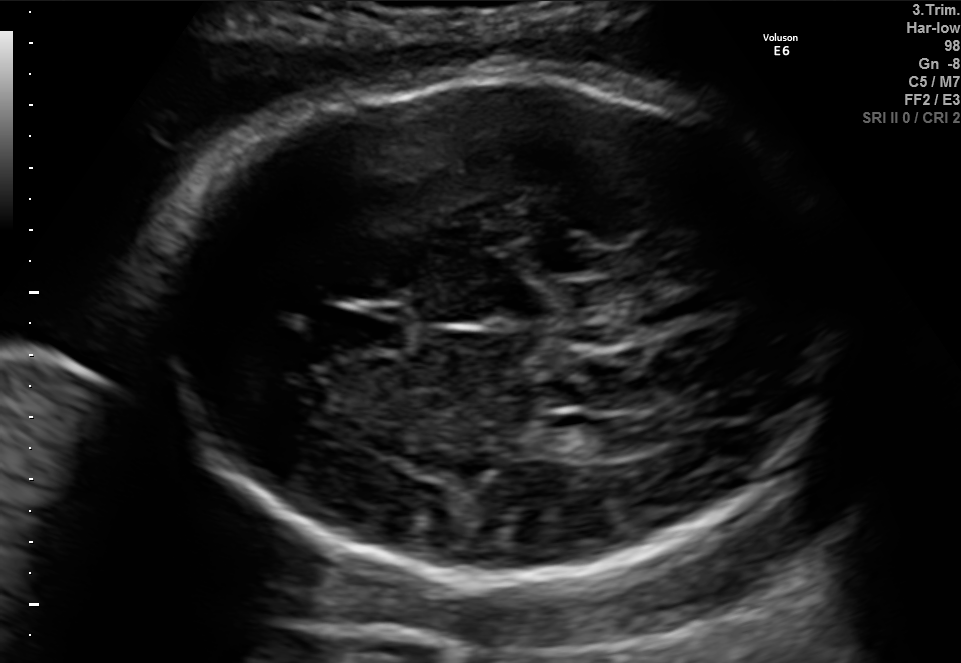
Fetal brain, trans-ventricular plane. Locate the cavum septum pellucidum.

CSP: [322,302,416,357]